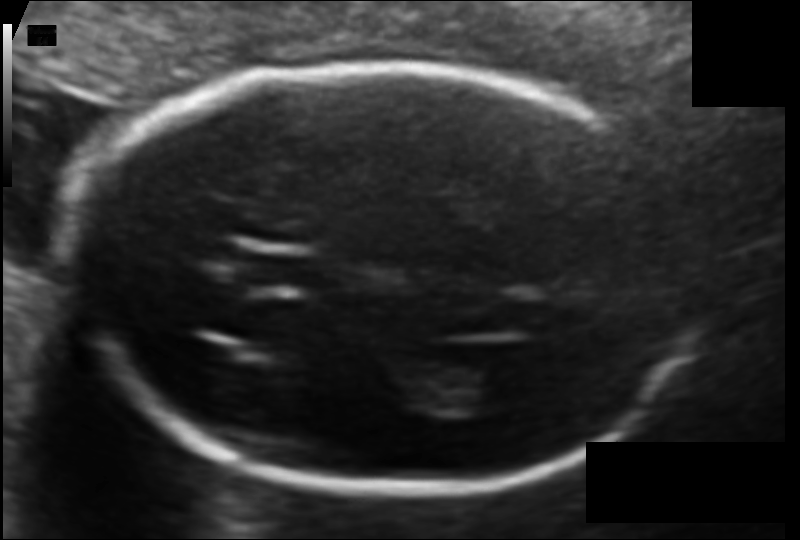
Fetal head ultrasound. Image width: 82.7 mm. Give [x1,y1,x2,y2] bounding boxes for each visible structure among: fetal head, CSP, LV.

Head: [83,63,705,490]
CSP: [238,247,317,294]
Lateral ventricle: [433,349,527,415]